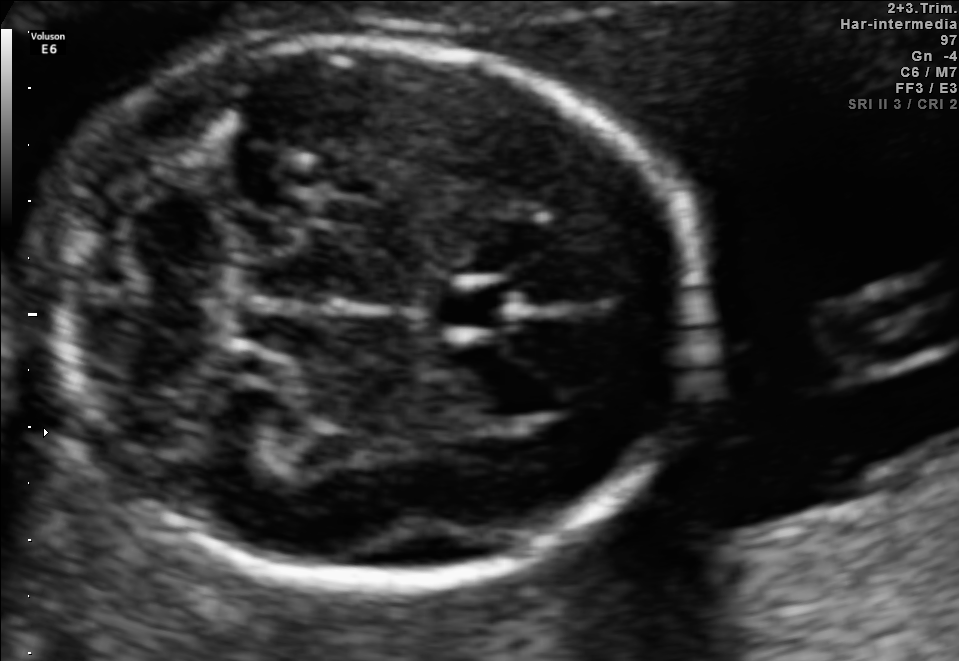
Fetal brain, trans-cerebellum plane. Locate the fetal head and, if visible, the cavum septum pellucidum (CSP) and lateral ventricle (LV). Give bounding boxes as [x1,y1,x2,y2].

Head: [38,39,701,588]
CSP: [437,282,515,333]